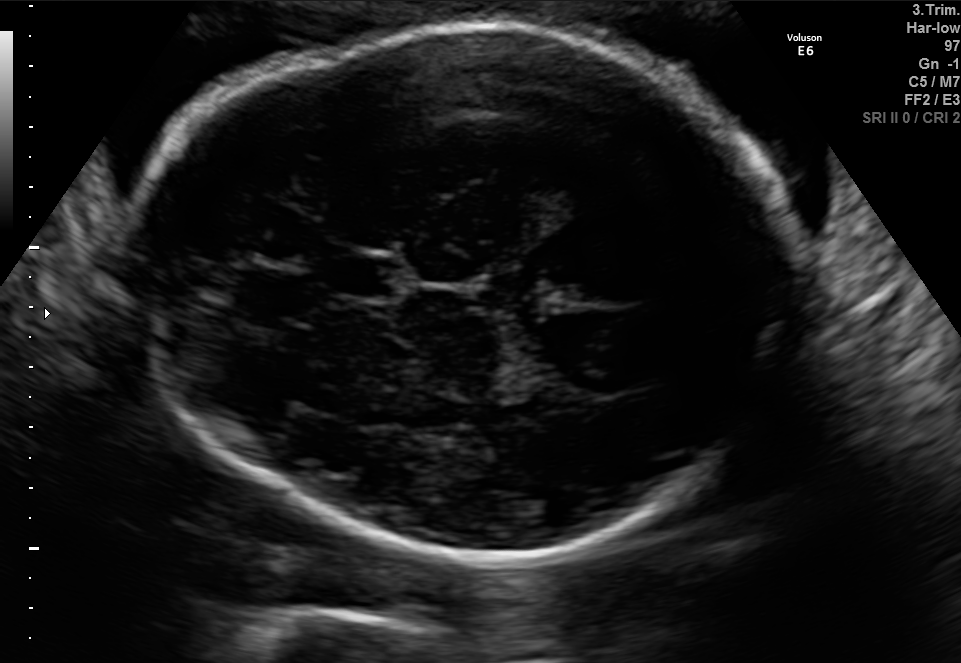
Fetal brain, trans-thalamic plane. Where is the cavum septum pellucidum?

CSP bounding box: [335,253,399,299]